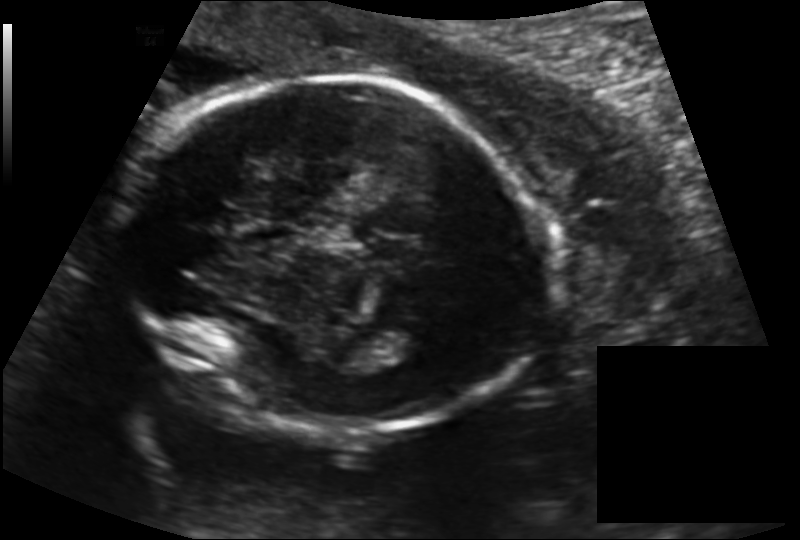
In this fetal head ultrasound, give the bounding box of the fetal head. Image width: 116.1 mm.

[123,78,550,433]